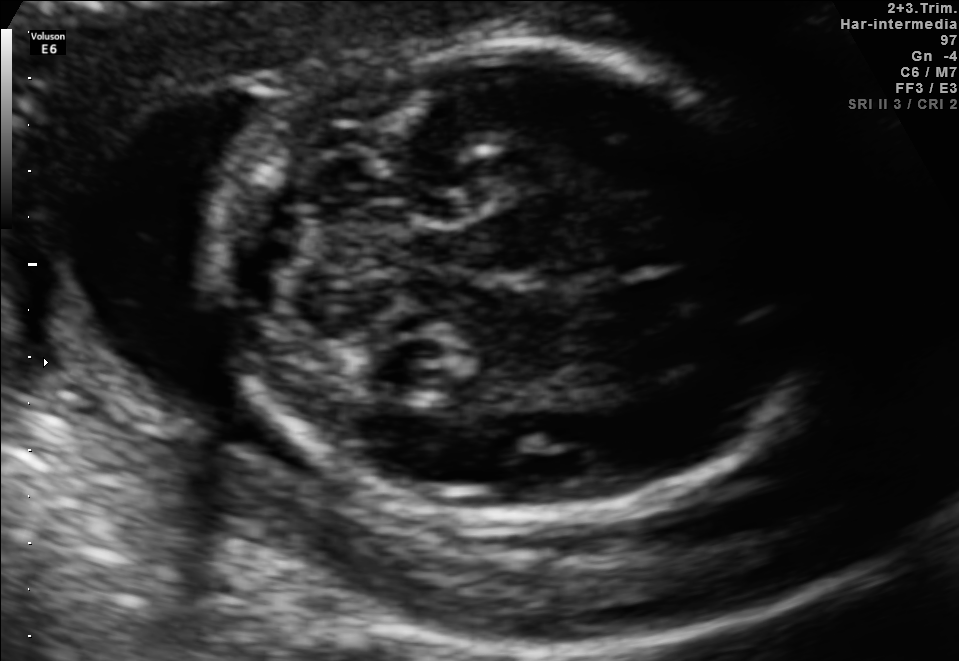
In this fetal brain, trans-cerebellum plane, give bounding boxes for the head outline, cavum septum pellucidum (CSP), and lateral ventricle (LV), where visible.

Head: [212,42,831,515]